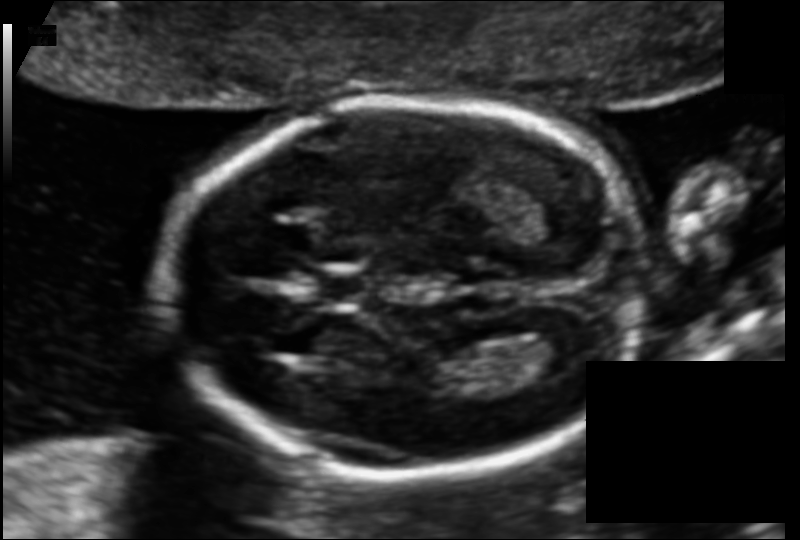
Fetal head ultrasound. Image width: 87.9 mm. Locate the fetal head and, if visible, the cavum septum pellucidum (CSP) and lateral ventricle (LV). Give bounding boxes as [x1,y1,x2,y2].

Head: [160,100,638,474]
CSP: [313,273,374,303]
Lateral ventricle: [512,315,591,384]